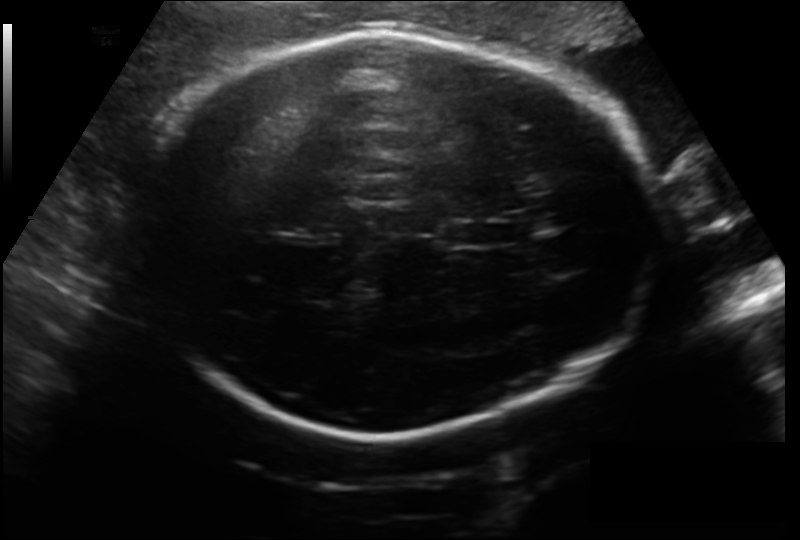
Fetal head ultrasound. Image width: 158.8 mm. Locate the fetal head and, if visible, the cavum septum pellucidum (CSP) and lateral ventricle (LV). Give bounding boxes as [x1,y1,x2,y2].

Head: [145,31,655,434]
CSP: [447,220,501,248]